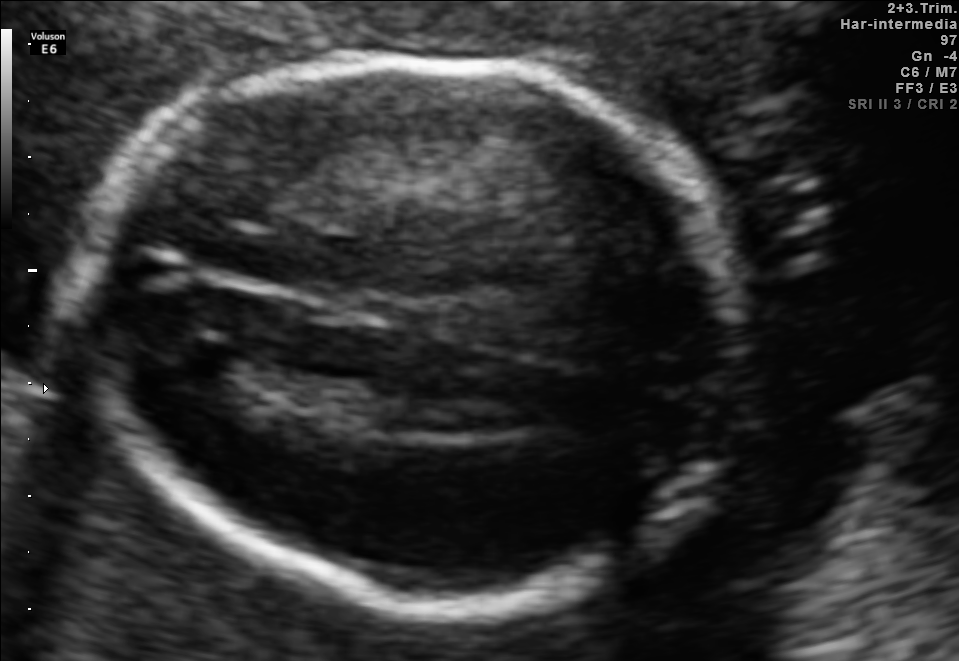
Fetal brain, trans-thalamic plane. Give [x1,y1,x2,y2] bounding boxes for each visible structure among: fetal head, CSP, LV.

Head: [82,58,745,605]